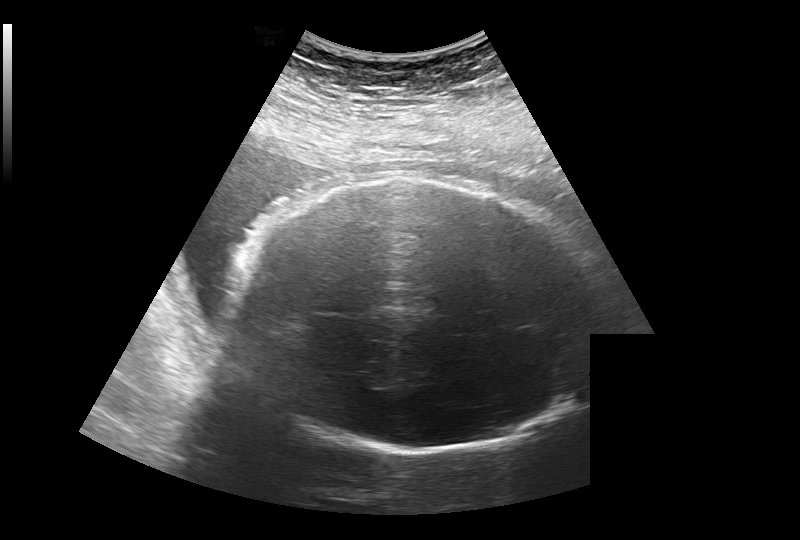
Fetal head ultrasound. Image width: 246.2 mm. Locate the fetal head and, if visible, the cavum septum pellucidum (CSP) and lateral ventricle (LV). Give bounding boxes as [x1,y1,x2,y2].

Head: [225,179,606,453]